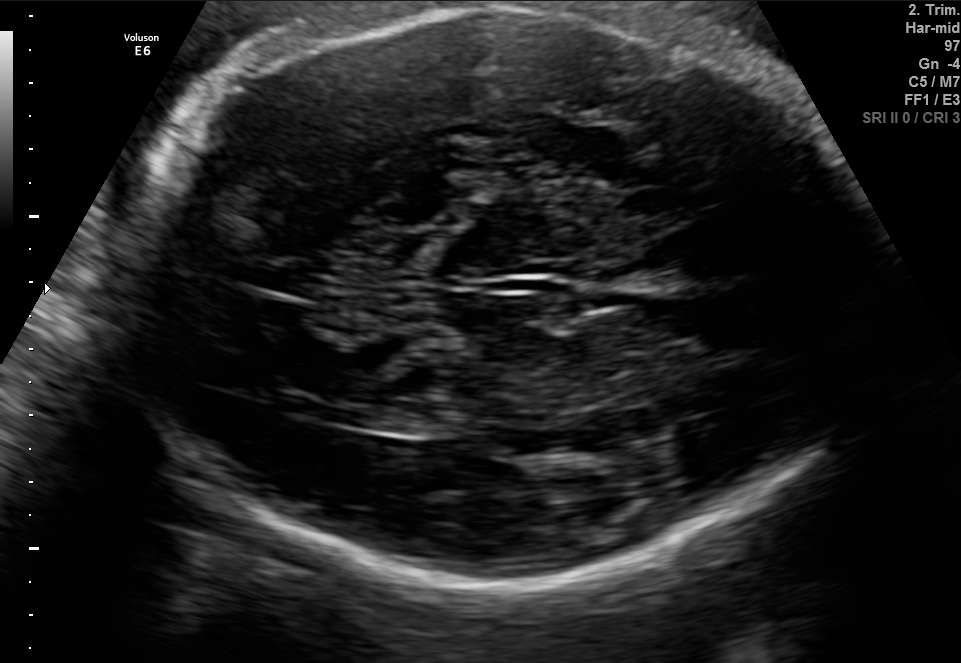
In this fetal brain, trans-thalamic plane, give the bounding box of the fetal head.

[112,8,867,589]